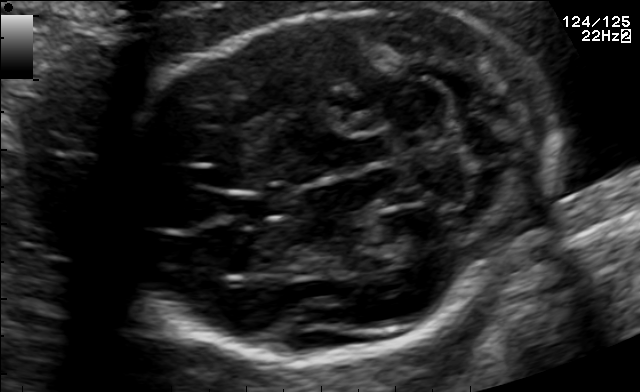
In this fetal brain, trans-cerebellum plane, give the bounding box of the fetal head.

[109,6,559,360]